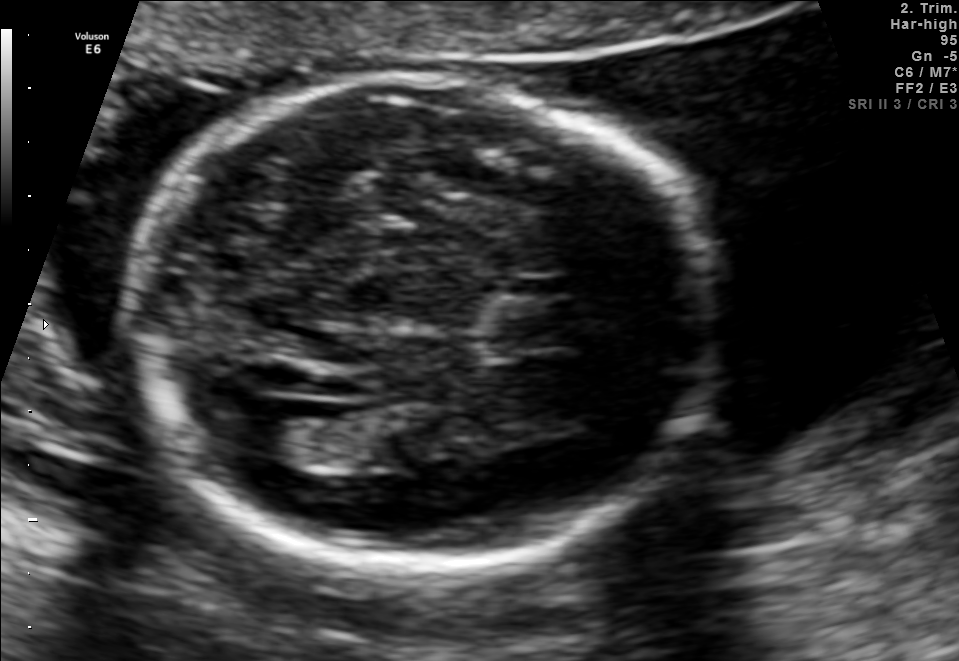
In this fetal brain, trans-ventricular plane, give the bounding box of the cavum septum pellucidum.

[472,295,582,351]